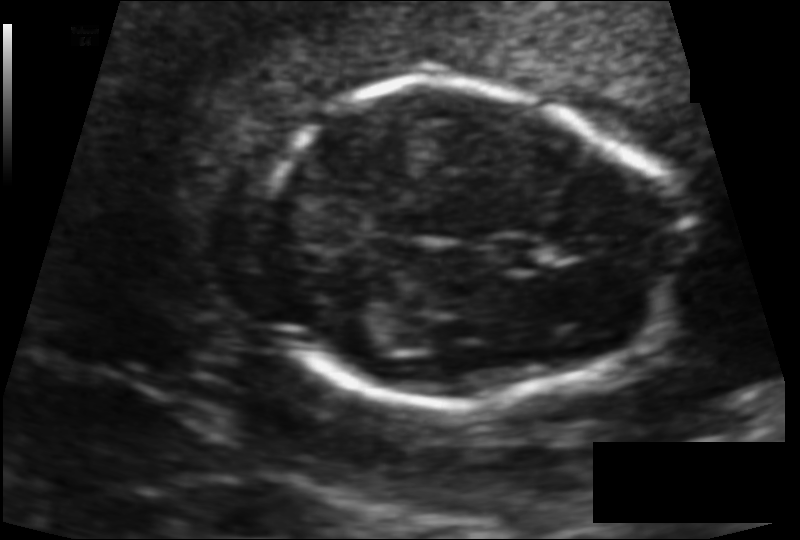
Fetal head ultrasound. Image width: 80.4 mm. Where is the lateral ventricle?

Lateral ventricle bounding box: [331,313,392,351]